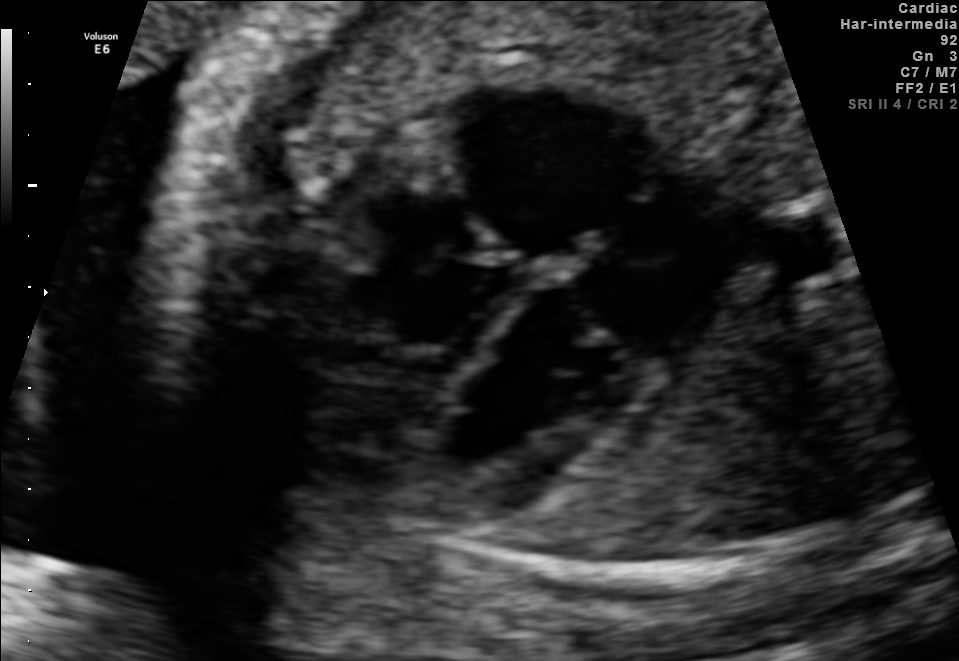
This is a 2D ultrasound frame. Does it show fetal abdomen, fetal brain, fetal femur, fetal thorax, maternal cervix, or other? If it's fetal brain and one of the three standard brain planes (trans-thalamic, trans-cerebellum, trans-ventricular), name which.

Fetal thorax